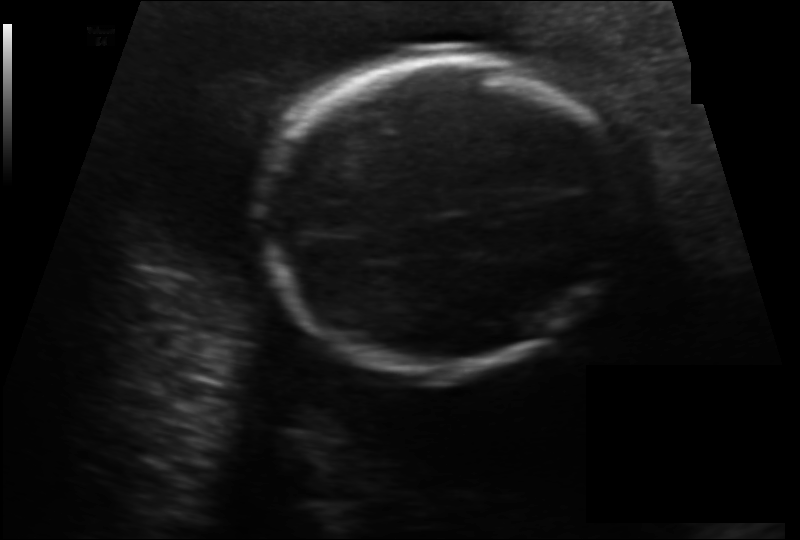
In this fetal head ultrasound, give bounding boxes for the head outline, cavum septum pellucidum (CSP), and lateral ventricle (LV), where visible. Image width: 124.9 mm.

Head: [259,58,626,369]